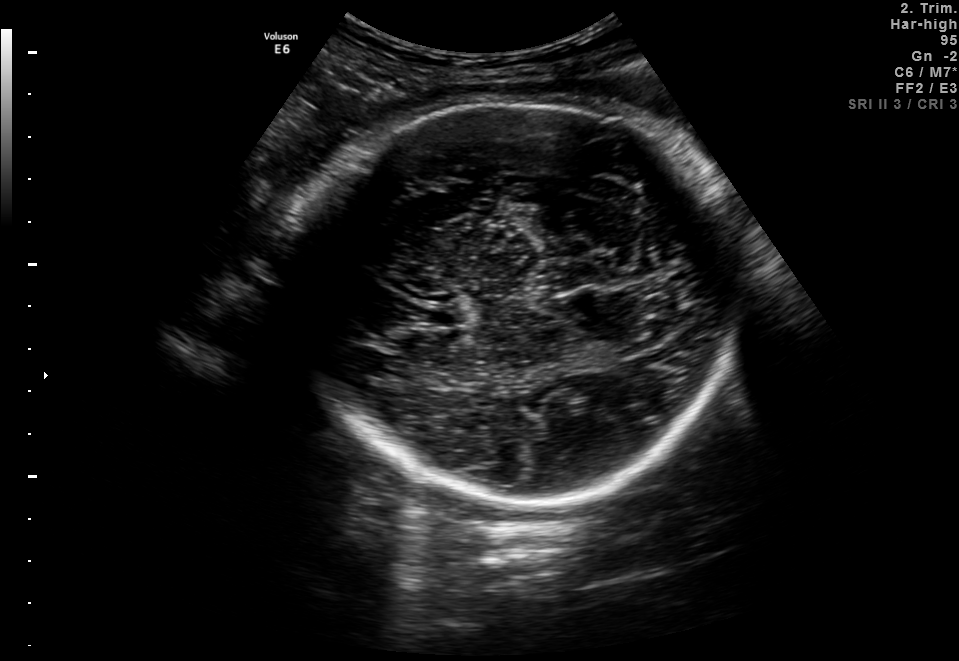
Fetal brain, trans-thalamic plane. Locate the fetal head.

Head: [286,100,735,503]